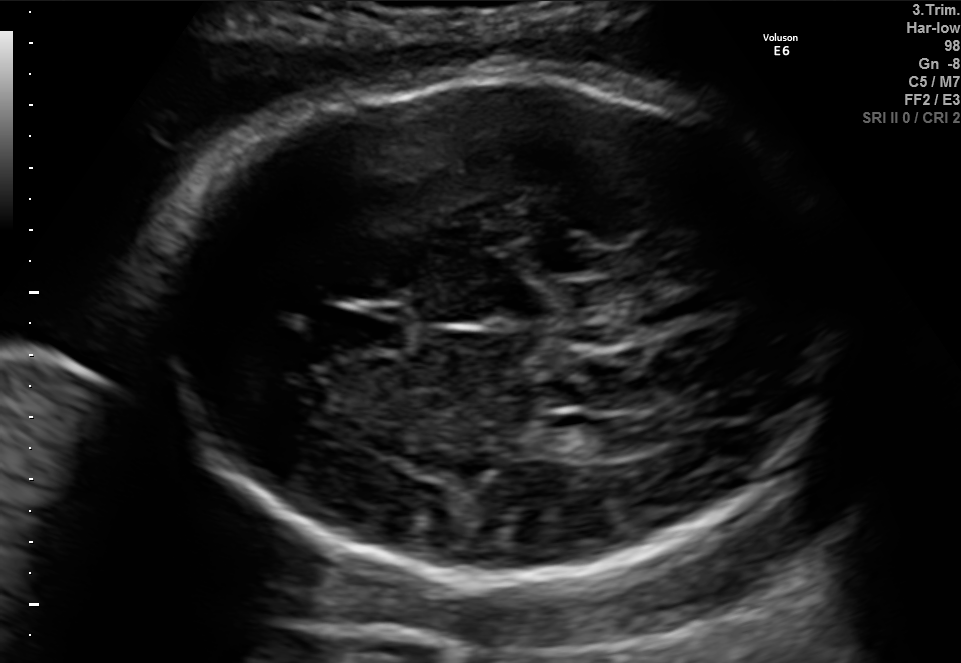
Classify this ultrasound image as one of these — fetal abdomen, fetal brain, fetal femur, fetal thorax, maternal cervix, or other. If it's fetal brain and one of the three standard brain planes (trans-thalamic, trans-cerebellum, trans-ventricular), name which.

Fetal brain (trans-ventricular plane)